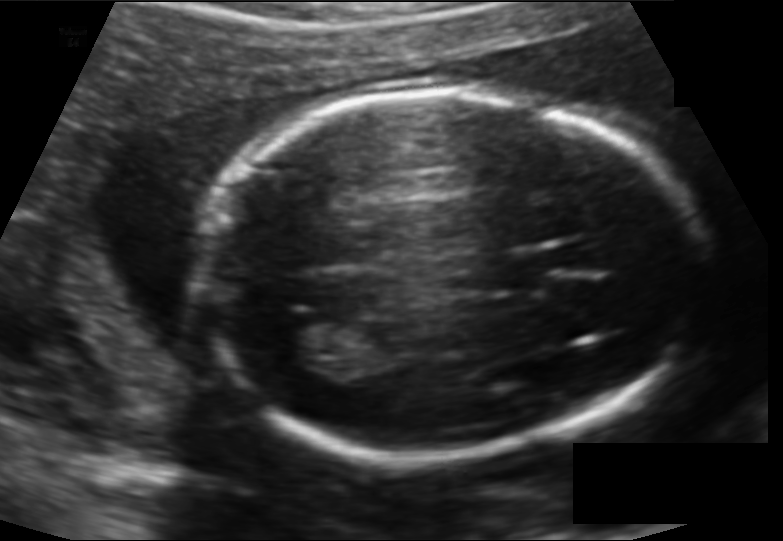
Estimate the fetal head circumference from this 2D ultrasound.

Head circumference: 182.9 mm (image width 100.2 mm).